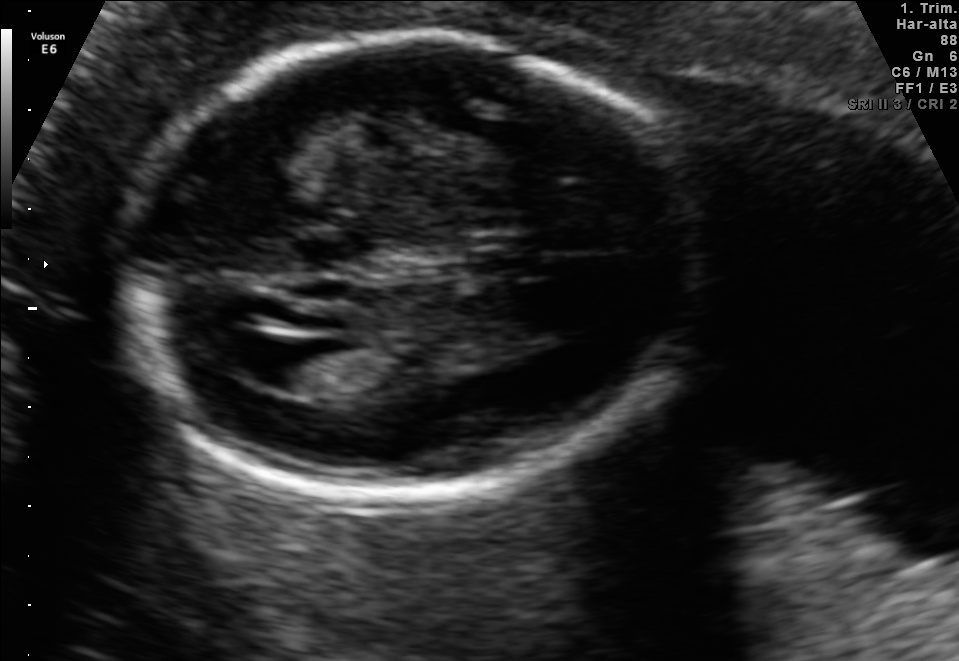
Fetal brain, trans-ventricular plane. Where is the lateral ventricle?

Lateral ventricle bounding box: [228,327,322,393]